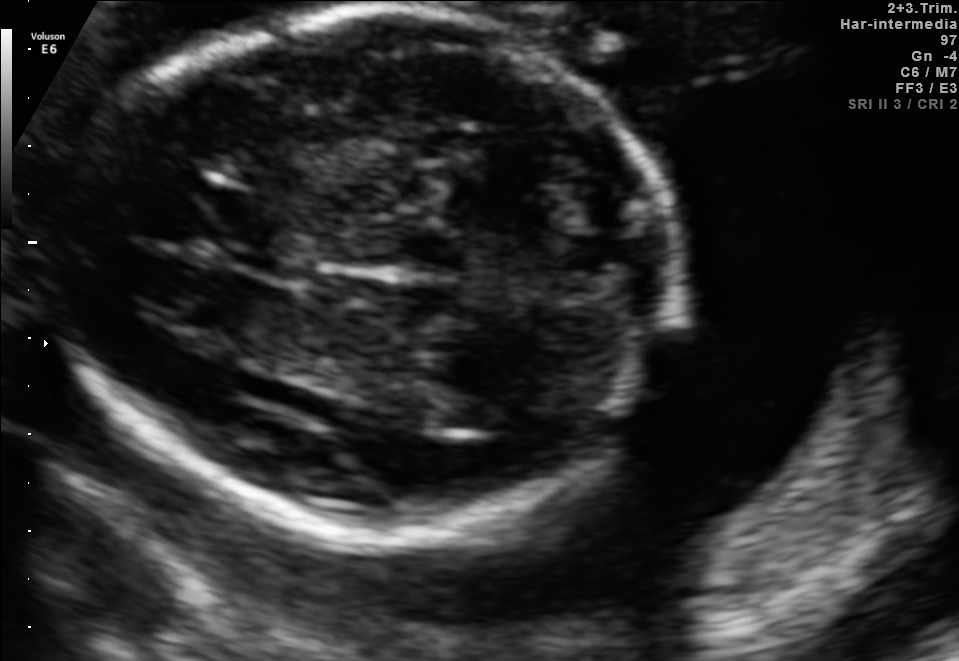
Fetal brain, trans-thalamic plane. Where is the lateral ventricle?

Lateral ventricle bounding box: [434,396,515,435]